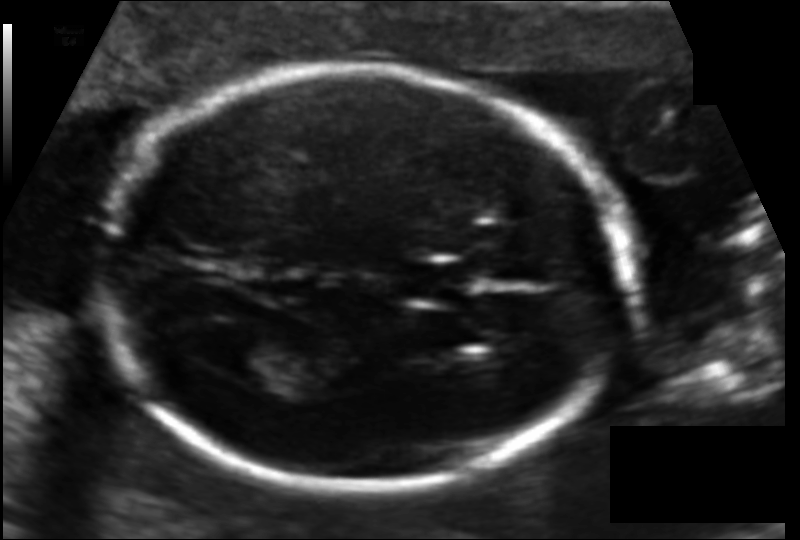
Fetal head ultrasound. Image width: 91.0 mm. Locate the fetal head and, if visible, the cavum septum pellucidum (CSP) and lateral ventricle (LV). Give bounding boxes as [x1,y1,x2,y2].

Head: [102,69,630,489]
CSP: [402,257,475,305]
Lateral ventricle: [202,324,286,387]